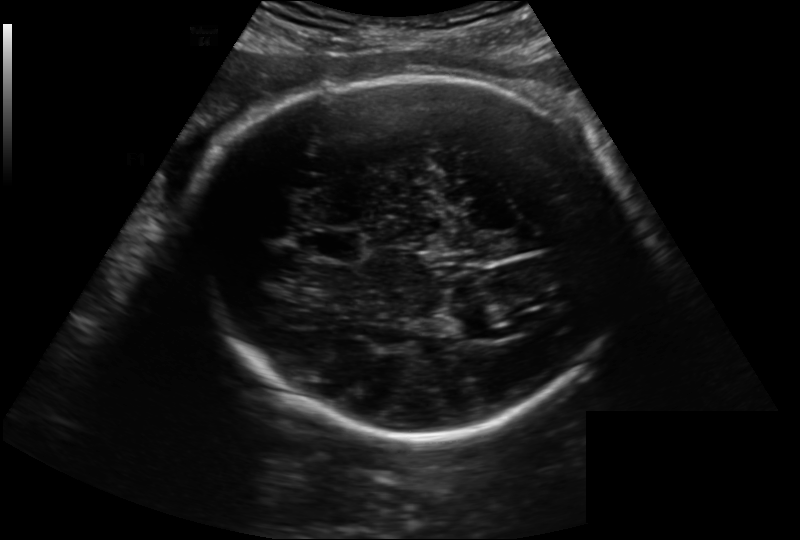
What is the fetal head circumference? Image width is 177.3 mm.

292.2 mm